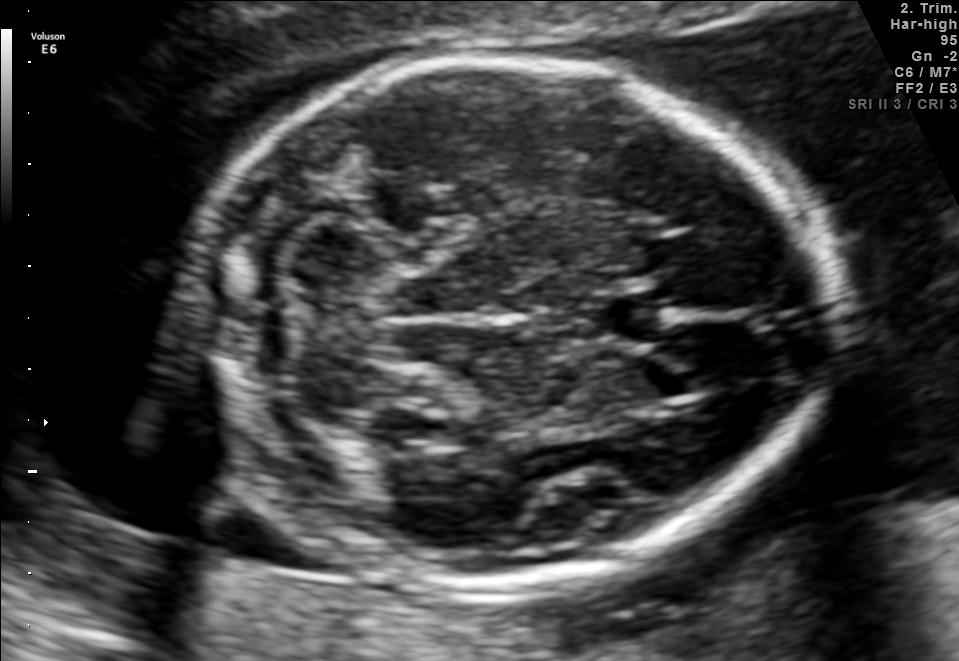
Fetal brain, trans-cerebellum plane. Where is the cavum septum pellucidum?

CSP bounding box: [586,281,674,353]